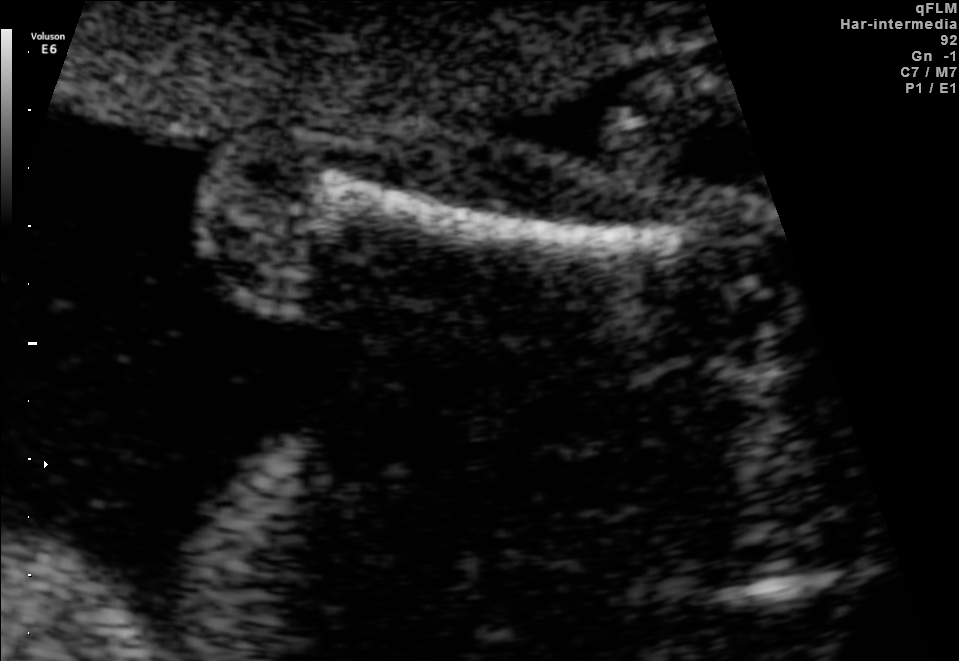
Identify the standard plane in this ultrasound image: fetal abdomen, fetal brain, fetal femur, fetal thorax, maternal cervix, or other. If it's fetal brain and one of the three standard brain planes (trans-thalamic, trans-cerebellum, trans-ventricular), name which.

Fetal femur